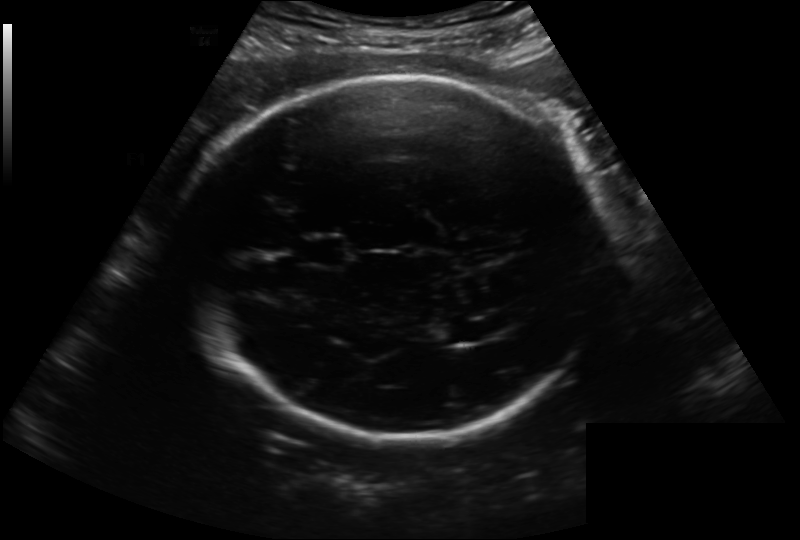
From this fetal ultrasound, estimate the head circumference (image width 177.3 mm).

Head circumference: 281.6 mm.